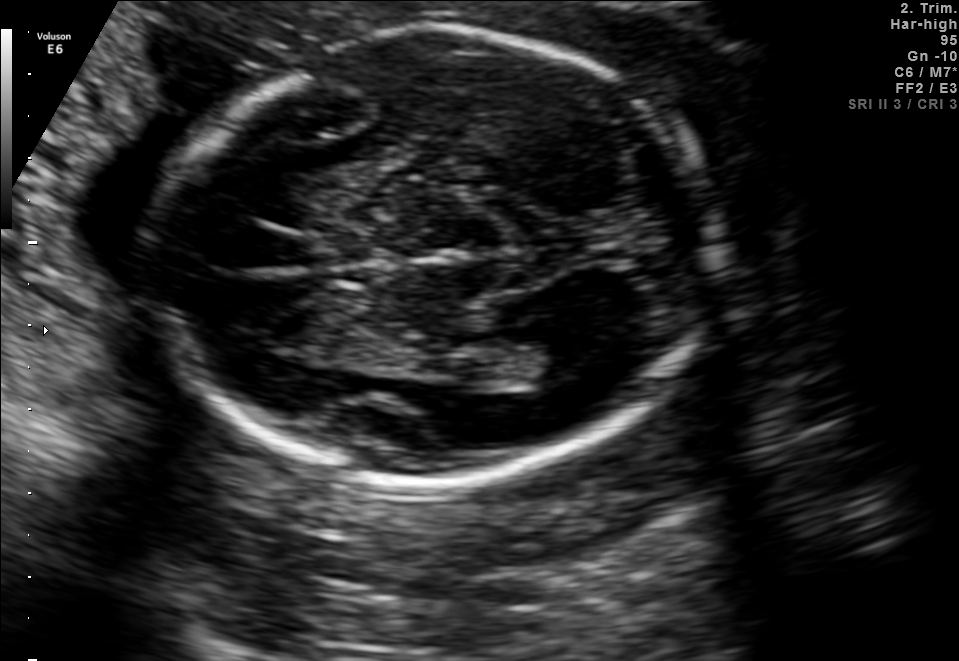
Fetal brain, trans-ventricular plane. Locate the fetal head.

Head: [148,28,727,489]